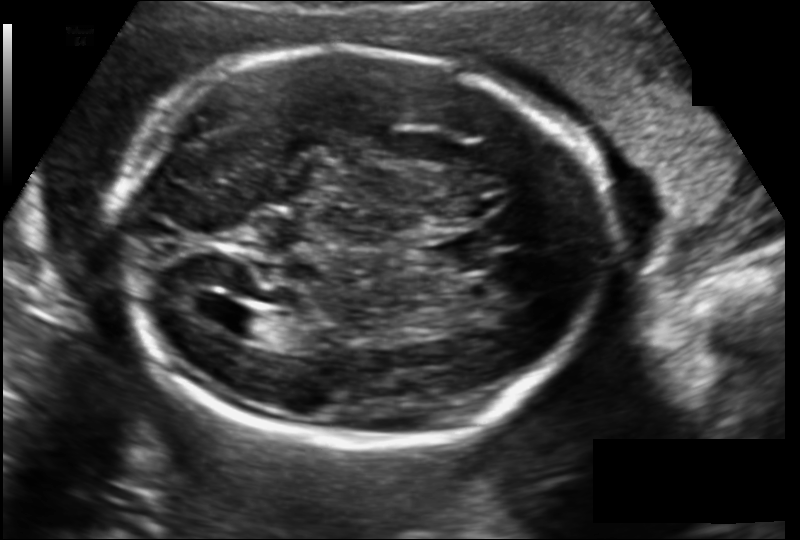
In this fetal head ultrasound, give the bounding box of the fetal head. Image width: 119.2 mm.

[113,48,606,443]